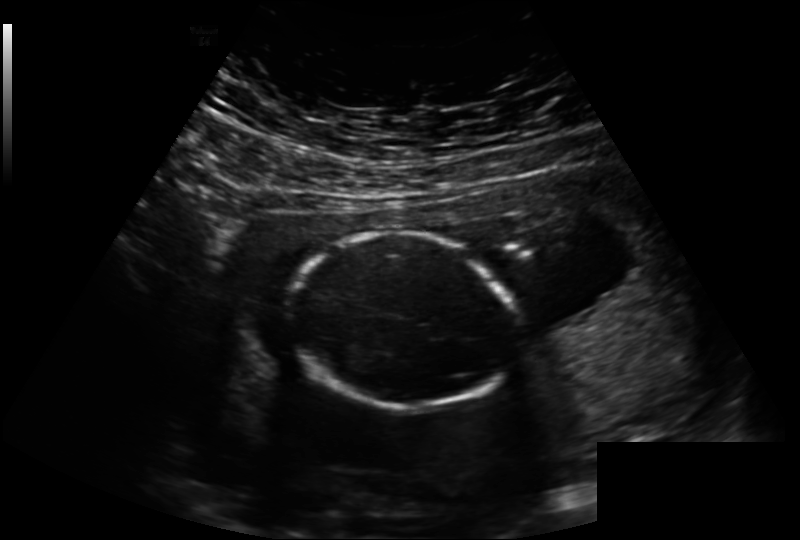
Measure the fetal head circumference shown in this ultrasound image. Image width: 177.0 mm.

Head circumference: 146.7 mm.